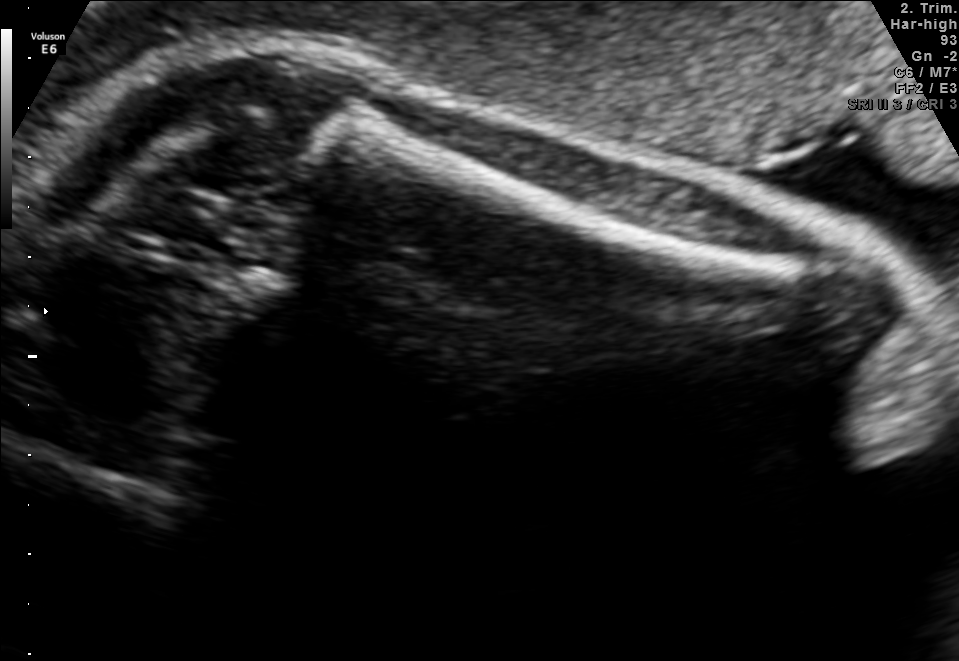
Which standard ultrasound plane is shown: fetal abdomen, fetal brain, fetal femur, fetal thorax, maternal cervix, or other? If it's fetal brain and one of the three standard brain planes (trans-thalamic, trans-cerebellum, trans-ventricular), name which.

Fetal femur